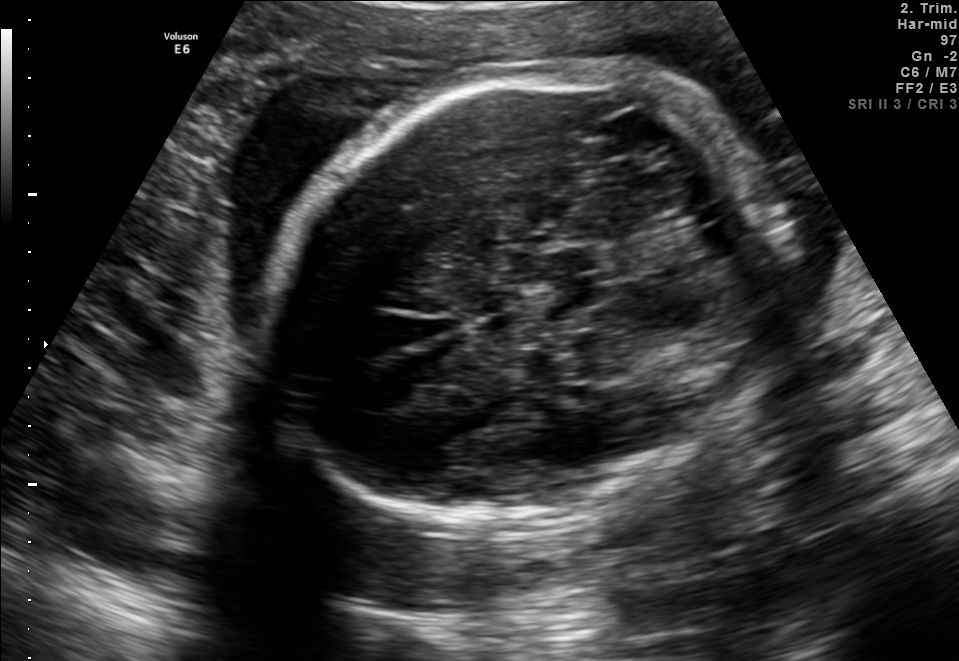
Fetal brain, trans-cerebellum plane. Where is the fetal head?

Head bounding box: [266,73,779,524]